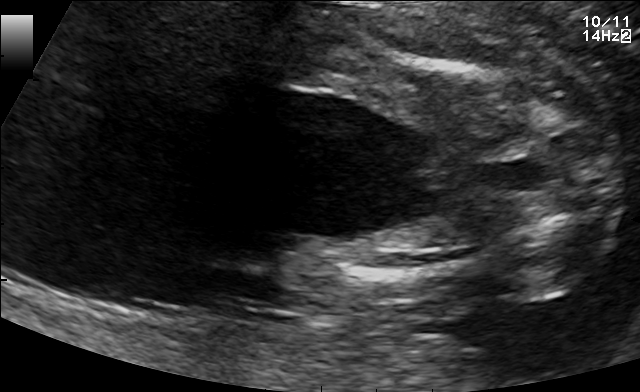
Identify the standard plane in this ultrasound image: fetal abdomen, fetal brain, fetal femur, fetal thorax, maternal cervix, or other. If it's fetal brain and one of the three standard brain planes (trans-thalamic, trans-cerebellum, trans-ventricular), name which.

Other